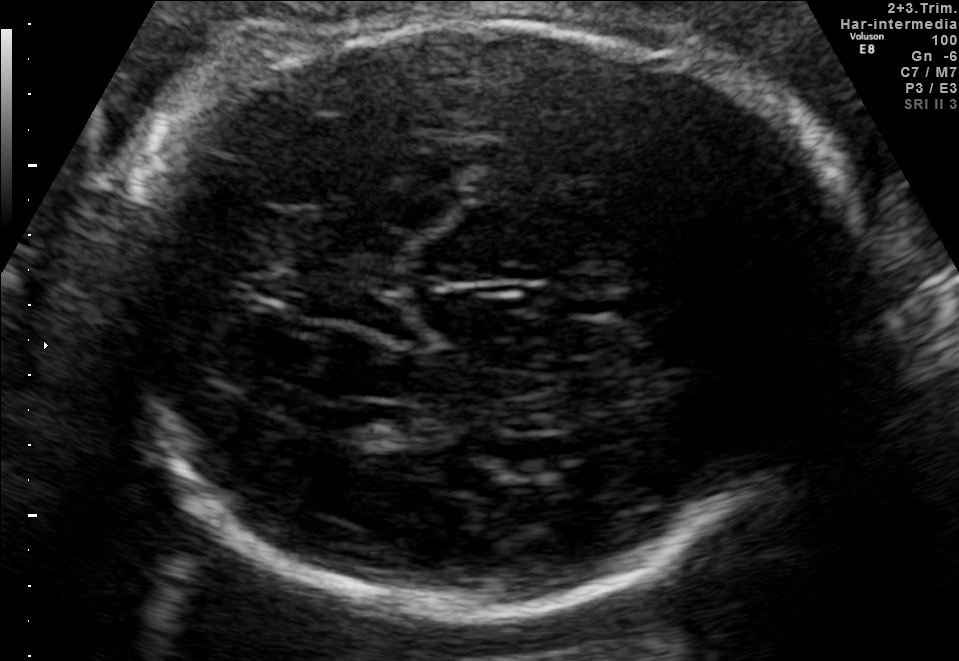
Fetal brain, trans-thalamic plane. Give [x1,y1,x2,y2] bounding boxes for each visible structure among: fetal head, CSP, LV.

Head: [119,19,866,616]
CSP: [560,293,626,319]
Lateral ventricle: [325,400,417,447]